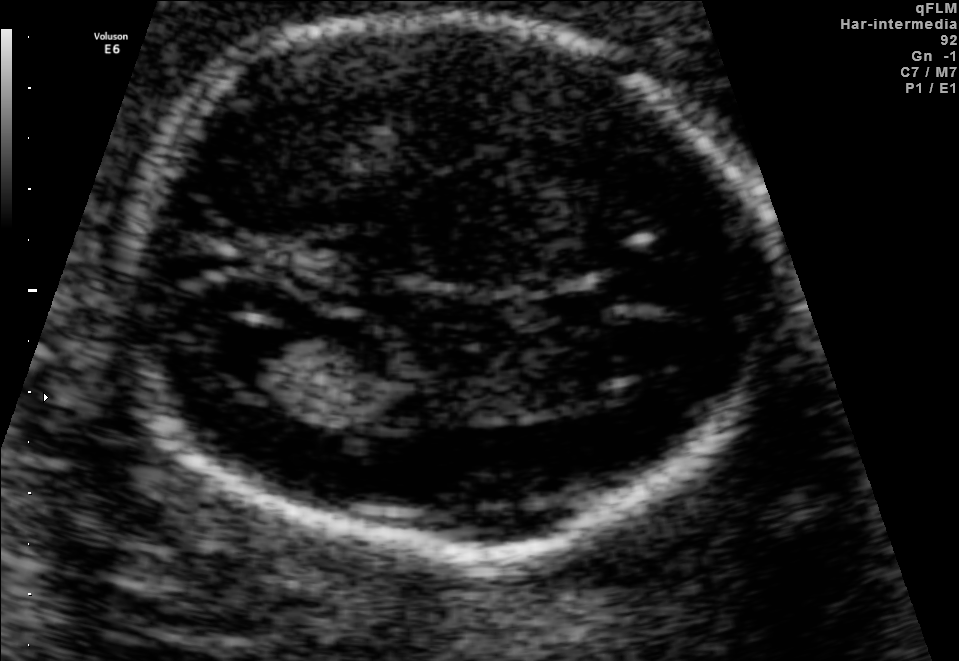
Fetal brain, trans-ventricular plane. Locate the fetal head.

Head: [100,6,783,571]